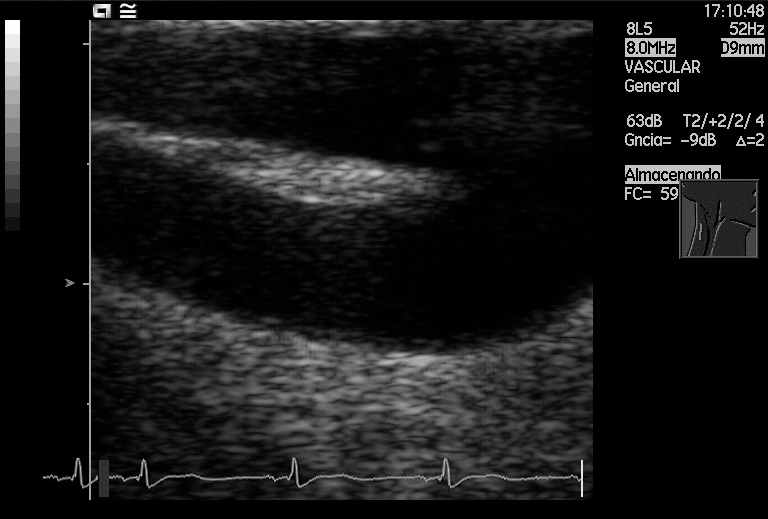
Which standard ultrasound plane is shown: fetal abdomen, fetal brain, fetal femur, fetal thorax, maternal cervix, or other? If it's fetal brain and one of the three standard brain planes (trans-thalamic, trans-cerebellum, trans-ventricular), name which.

Other